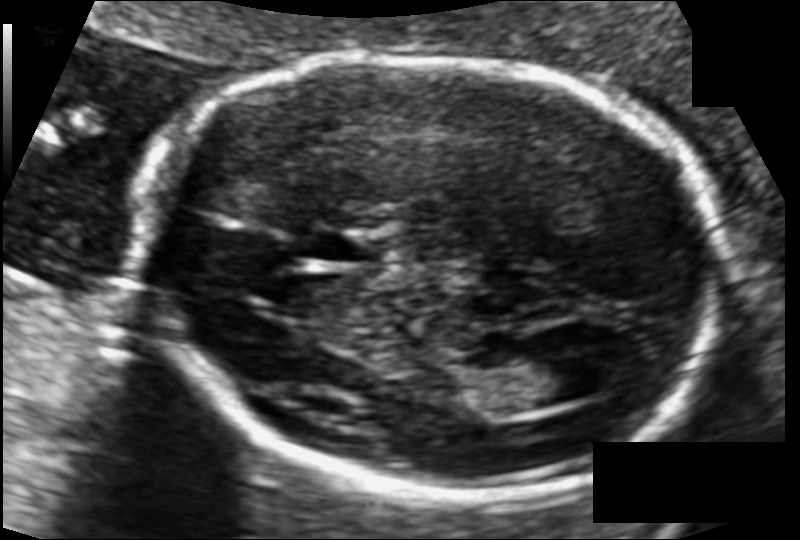
Fetal head ultrasound. Image width: 81.0 mm. Locate the cavum septum pellucidum.

CSP: [304,226,381,266]